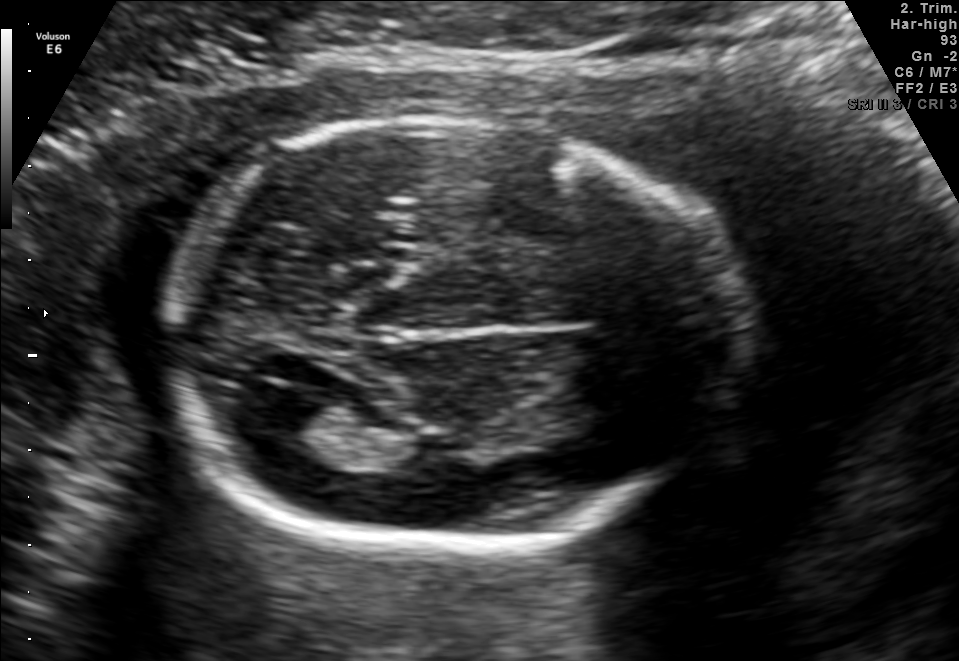
In this fetal brain, trans-ventricular plane, give the bounding box of the lateral ventricle.

[247,381,328,446]